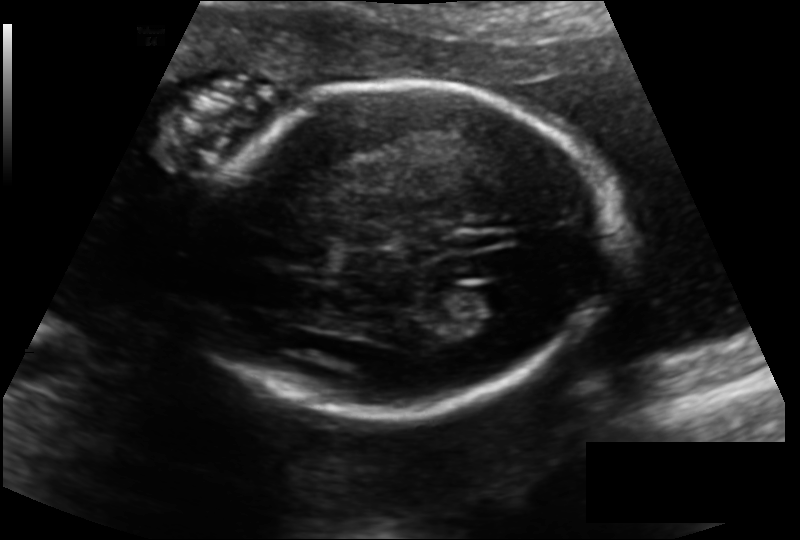
From this fetal ultrasound, estimate the head circumference (image width 115.4 mm).

Head circumference: 173.8 mm.